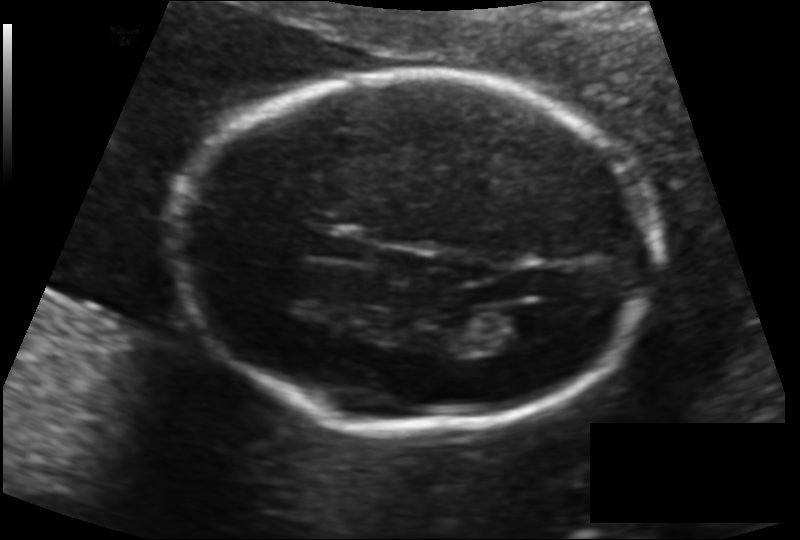
In this fetal head ultrasound, give the bounding box of the lateral ventricle. Image width: 107.4 mm.

[477,301,546,353]